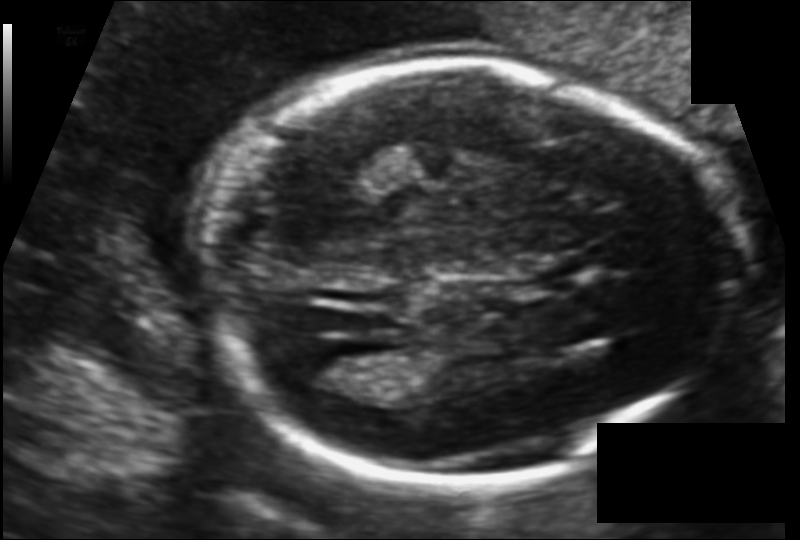
Estimate the fetal head circumference from this 2D ultrasound. Image width: 93.1 mm.

Head circumference: 177.9 mm.